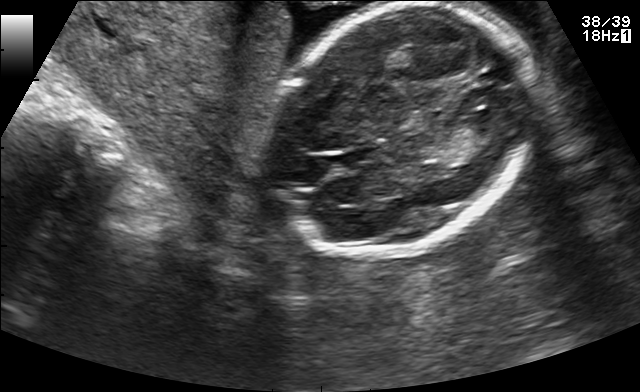
Fetal brain, trans-thalamic plane. Give [x1,y1,x2,y2] bounding boxes for each visible structure among: fetal head, CSP, LV.

Head: [272,4,532,255]